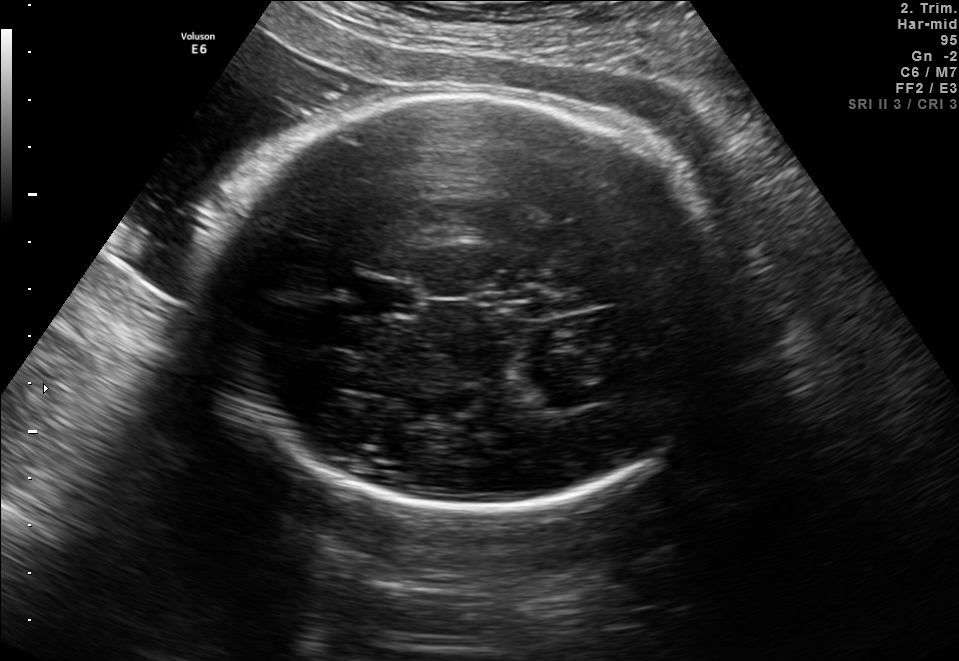
Fetal brain, trans-thalamic plane. Where is the fetal head?

Head bounding box: [214,96,741,509]